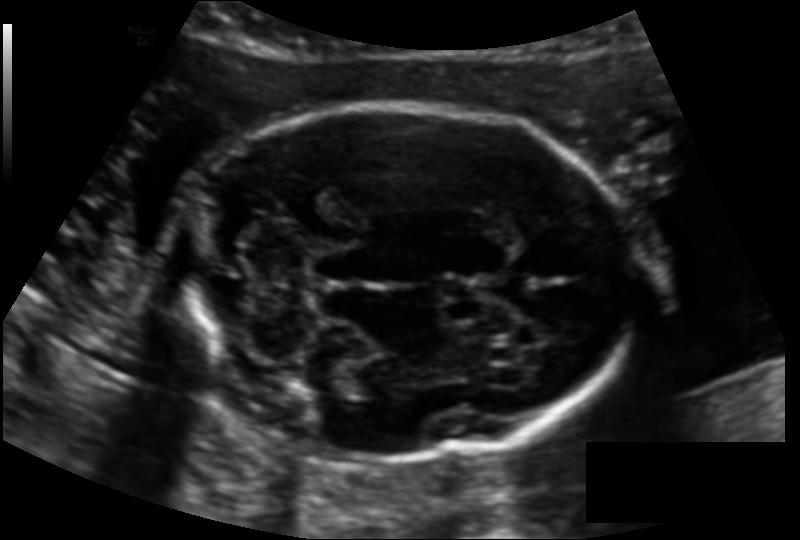
Fetal head ultrasound. Image width: 102.3 mm. Locate the fetal head and, if visible, the cavum septum pellucidum (CSP) and lateral ventricle (LV). Give bounding boxes as [x1,y1,x2,y2].

Head: [176,105,637,457]